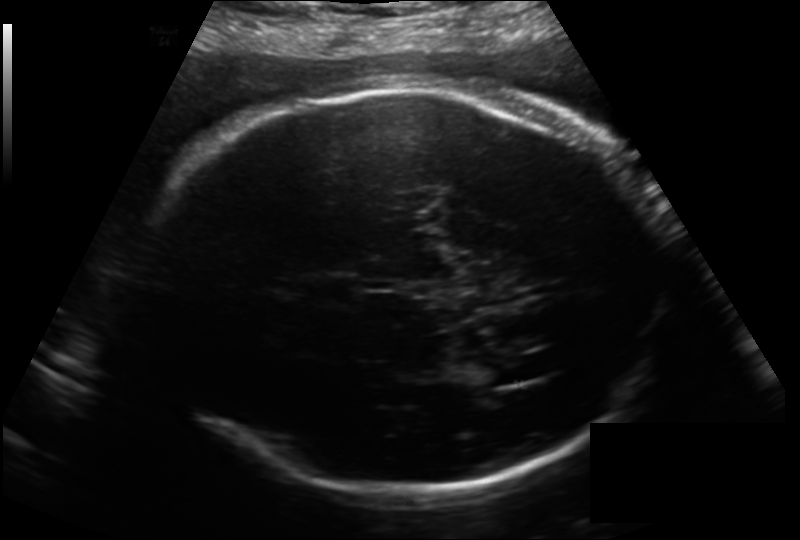
In this fetal head ultrasound, give bounding boxes for the head outline, cavum septum pellucidum (CSP), and lateral ventricle (LV), where visible. Image width: 171.3 mm.

Head: [148,84,660,500]
CSP: [297,274,358,304]
Lateral ventricle: [461,353,527,393]